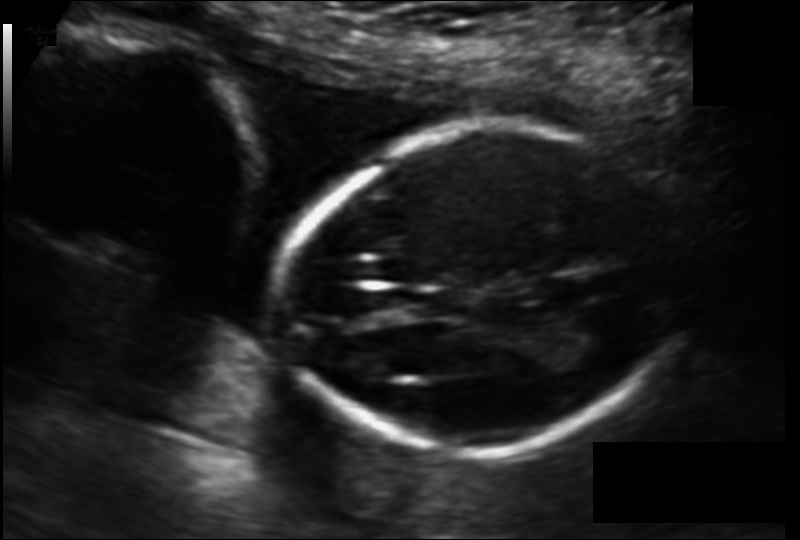
Fetal head ultrasound. Image width: 102.9 mm. Locate the fetal head and, if visible, the cavum septum pellucidum (CSP) and lateral ventricle (LV). Give bounding boxes as [x1,y1,x2,y2].

Head: [274,123,676,453]